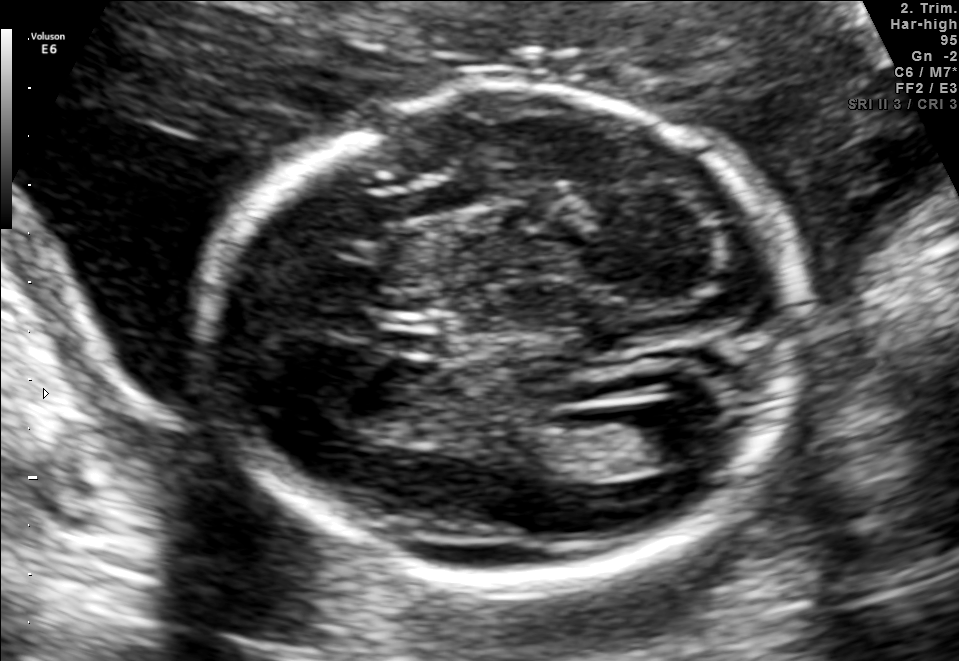
Fetal brain, trans-ventricular plane. Locate the fetal head.

Head: [187,75,824,600]